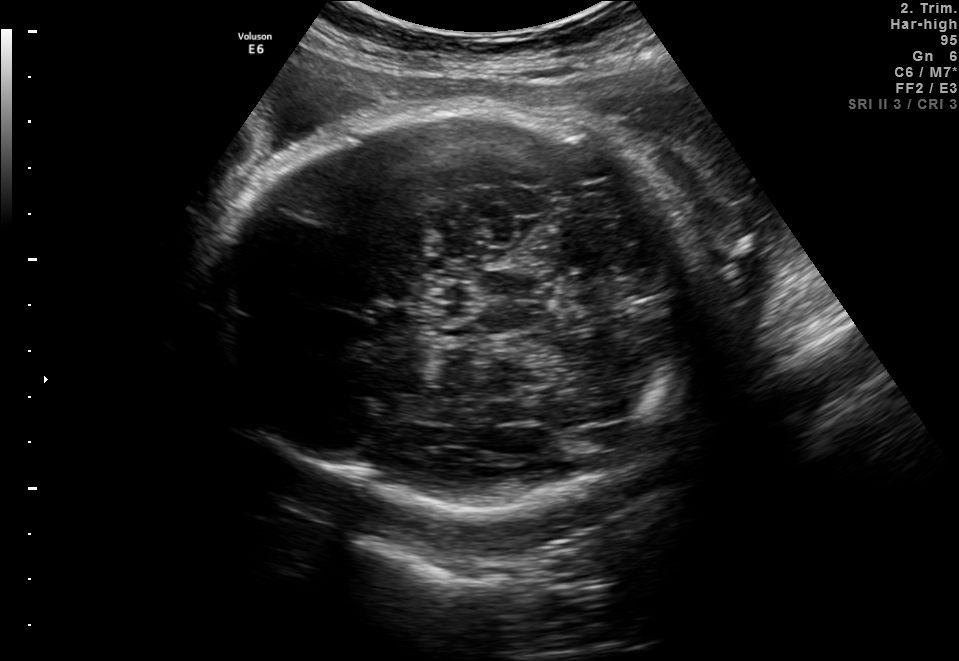
In this fetal brain, trans-thalamic plane, give the bounding box of the fetal head.

[207,102,694,515]